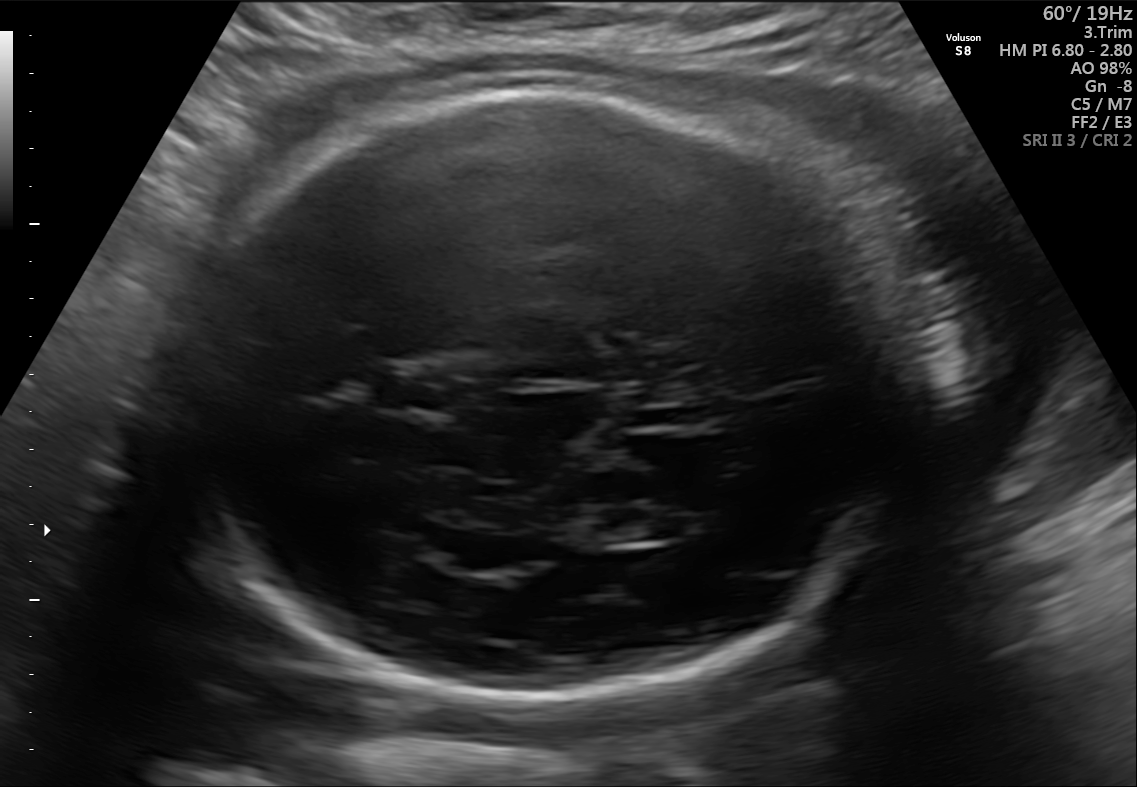
Fetal brain, trans-thalamic plane. Give [x1,y1,x2,y2] bounding boxes for each visible structure among: fetal head, CSP, LV.

Head: [165,81,906,692]
CSP: [377,370,450,410]
Lateral ventricle: [568,504,678,549]